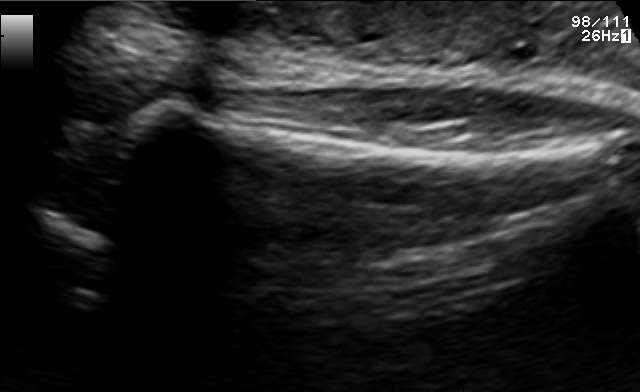
Which standard ultrasound plane is shown: fetal abdomen, fetal brain, fetal femur, fetal thorax, maternal cervix, or other? If it's fetal brain and one of the three standard brain planes (trans-thalamic, trans-cerebellum, trans-ventricular), name which.

Fetal femur